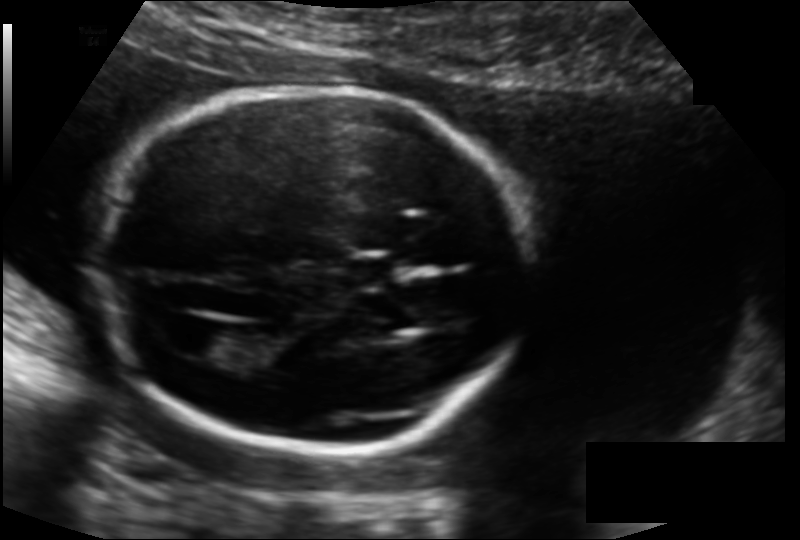
Estimate the fetal head circumference from this 2D ultrasound.

Head circumference: 174.6 mm (image width 107.7 mm).